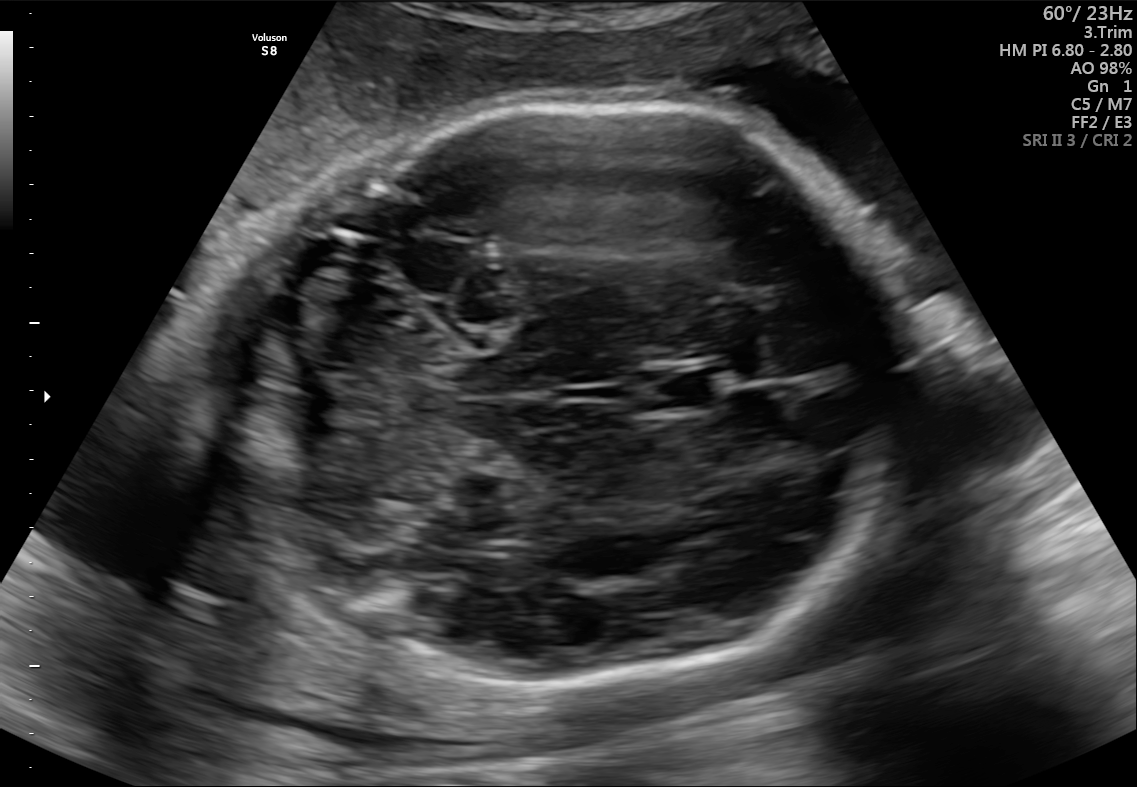
In this fetal brain, trans-cerebellum plane, give bounding boxes for the head outline, cavum septum pellucidum (CSP), and lateral ventricle (LV), where visible.

Head: [198,105,906,687]
CSP: [634,361,725,419]